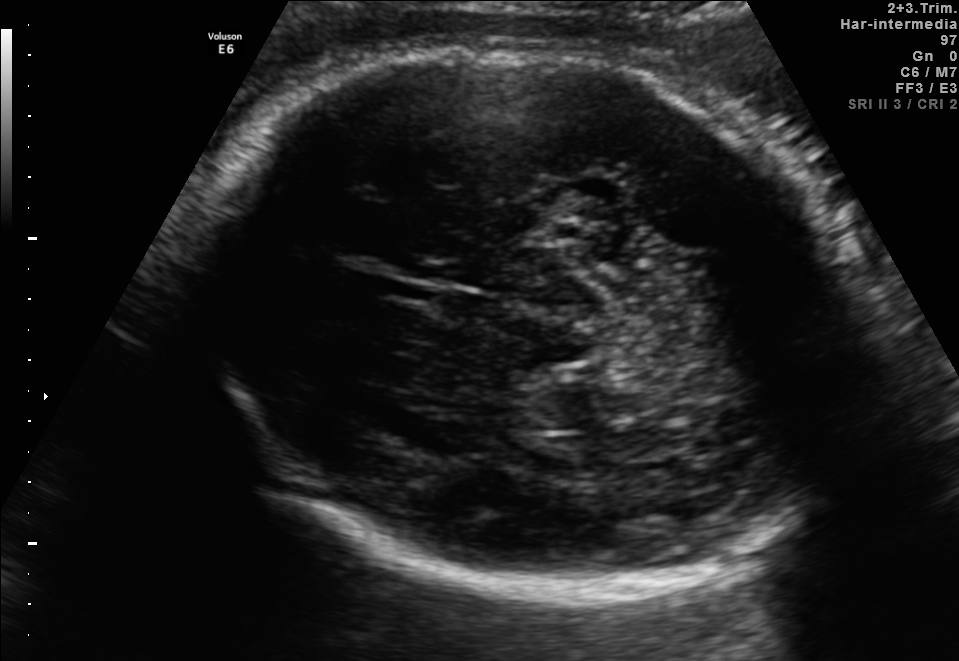
In this fetal brain, trans-thalamic plane, give the bounding box of the fetal head.

[192,46,863,599]